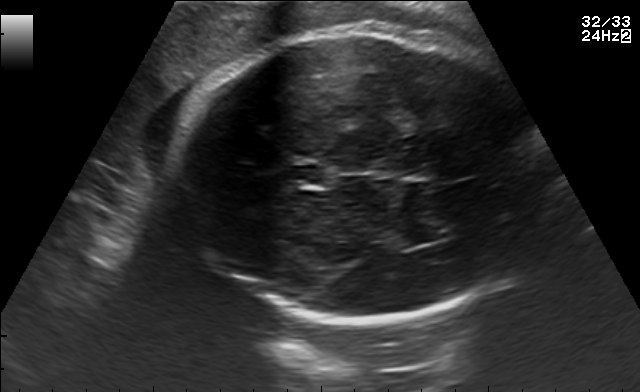
In this fetal brain, trans-thalamic plane, give the bounding box of the lateral ventricle.

[391,220,452,252]